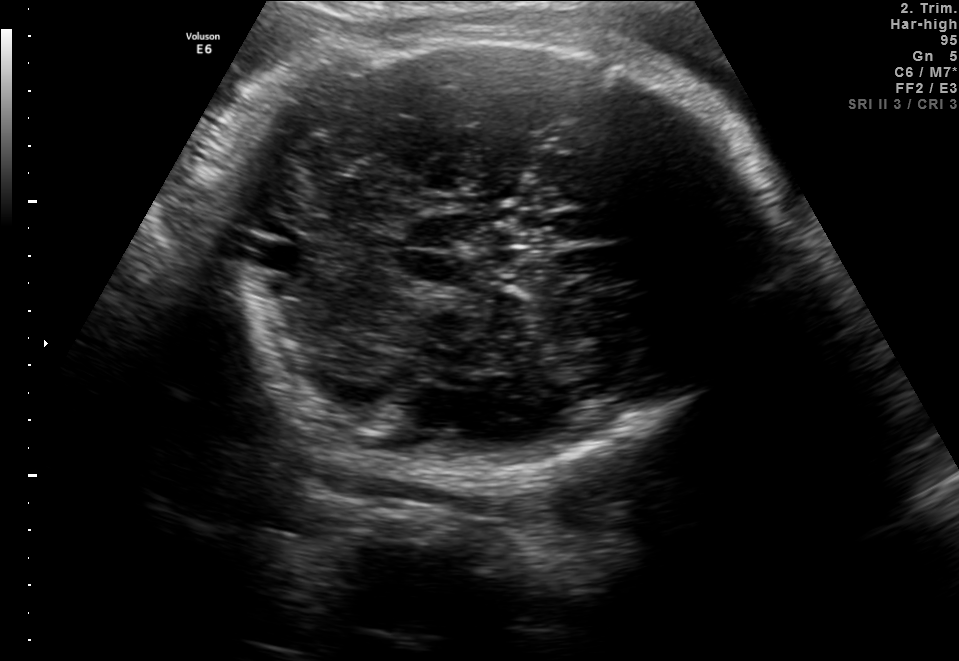
Fetal brain, trans-cerebellum plane. Locate the fetal head.

Head: [217,28,778,475]